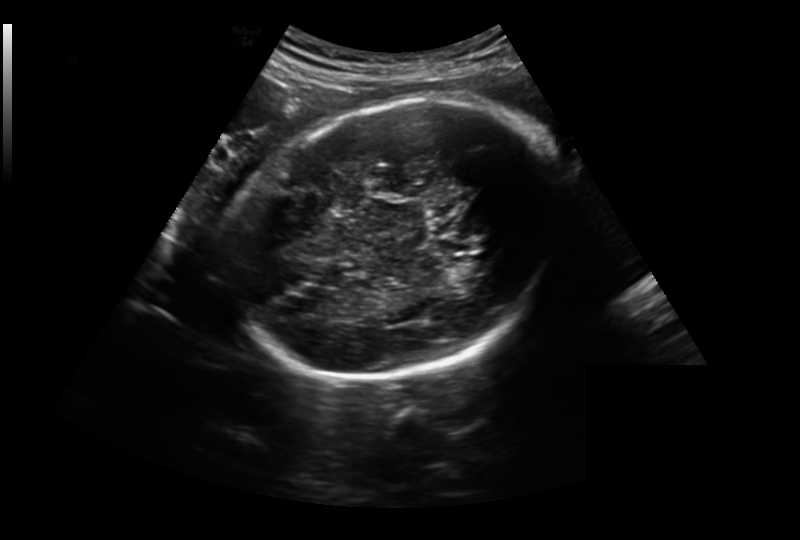
From this fetal ultrasound, estimate the head circumference (image width 206.9 mm).

Head circumference: 263.0 mm.